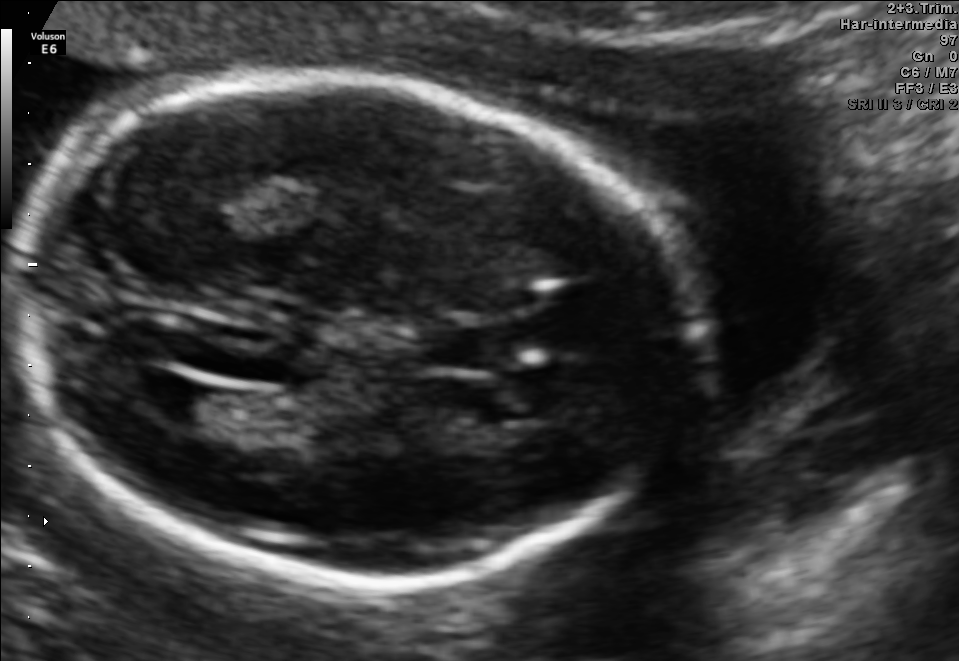
Fetal brain, trans-ventricular plane. Locate the lateral ventricle.

Lateral ventricle: [134,367,218,431]